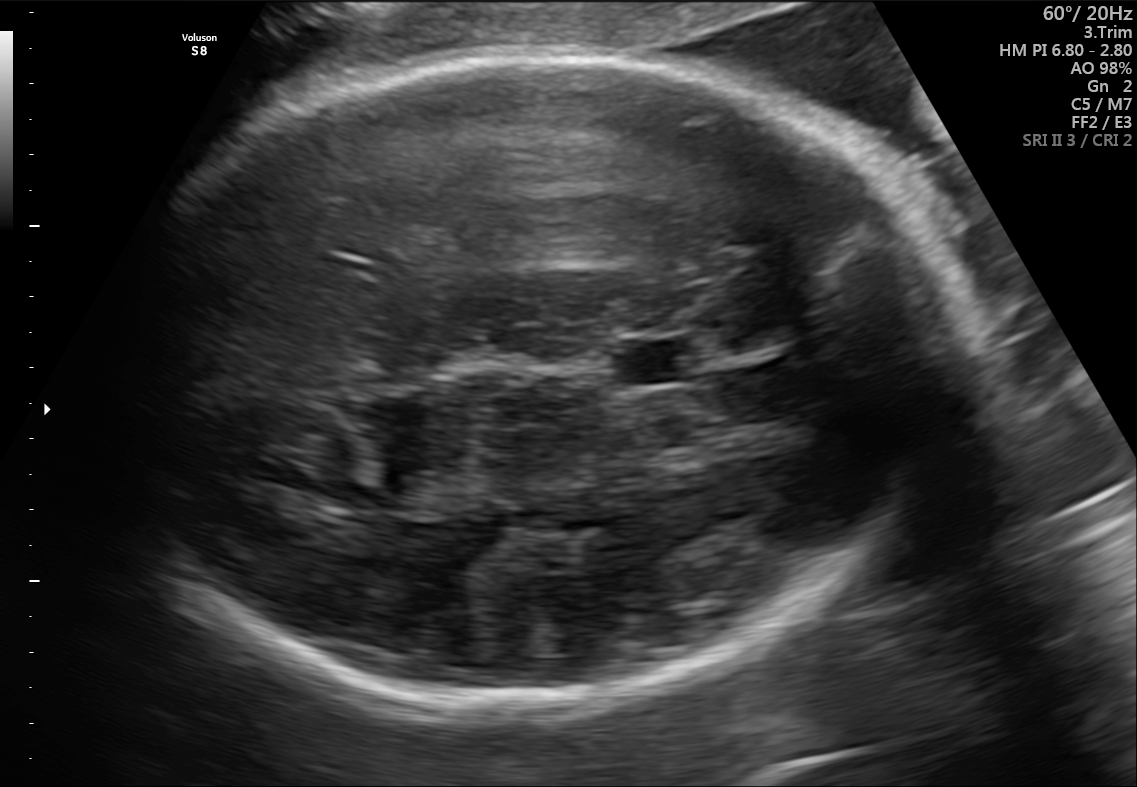
Fetal brain, trans-thalamic plane. Locate the fetal head.

Head: [106,54,951,702]